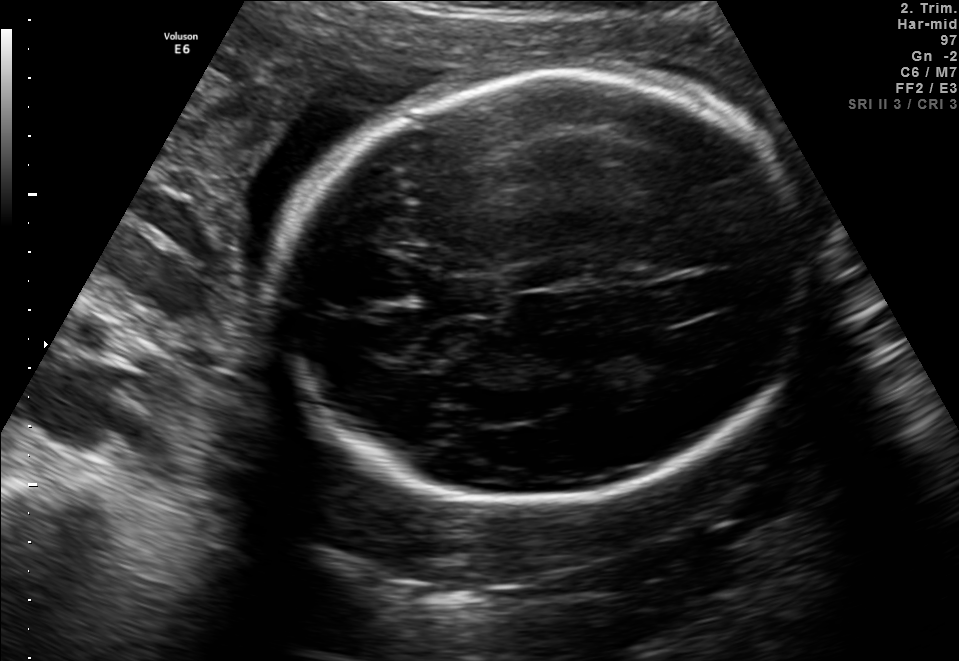
In this fetal brain, trans-ventricular plane, give bounding boxes for the head outline, cavum septum pellucidum (CSP), and lateral ventricle (LV), where visible.

Head: [263,66,822,517]